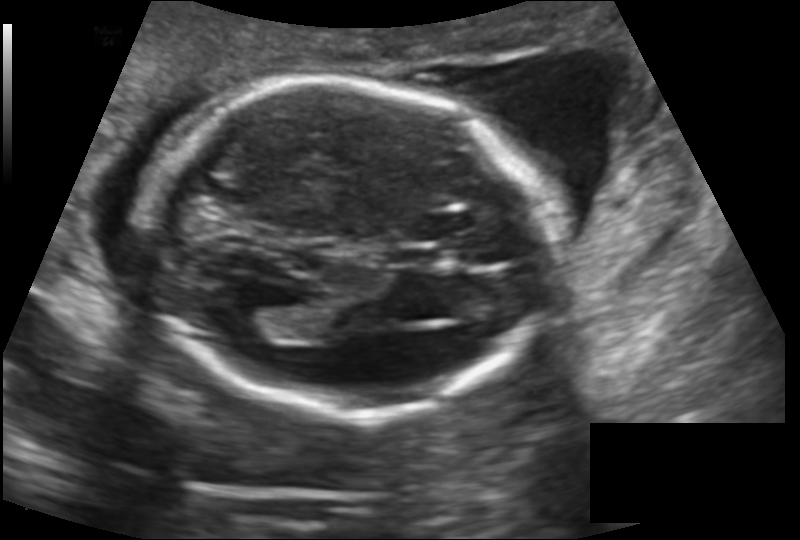
In this fetal head ultrasound, give the bounding box of the lateral ventricle. Image width: 116.4 mm.

[229,306,285,340]